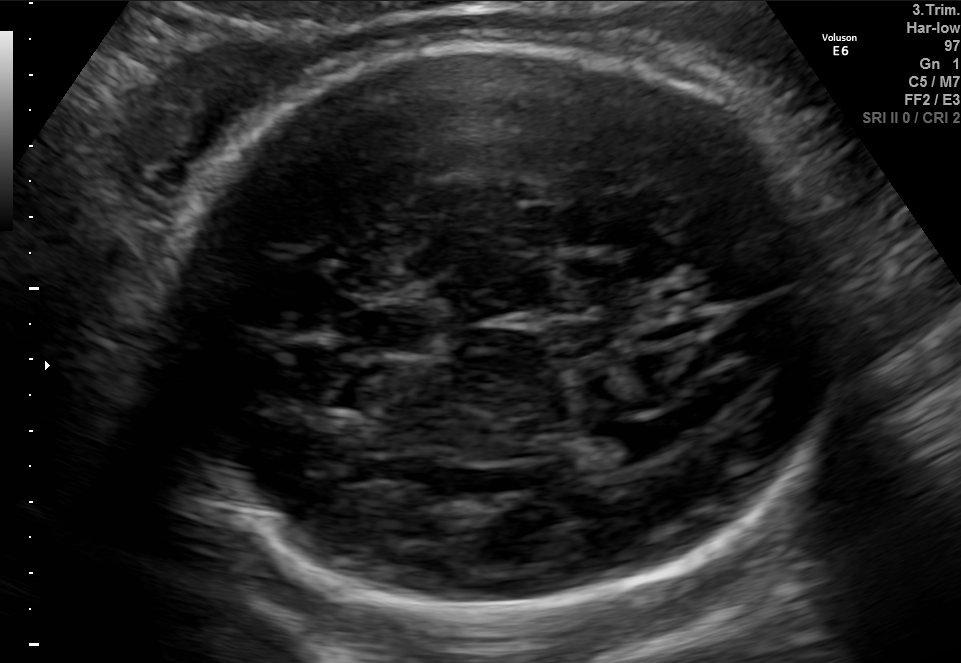
In this fetal brain, trans-ventricular plane, give the bounding box of the lateral ventricle.

[598,410,688,473]